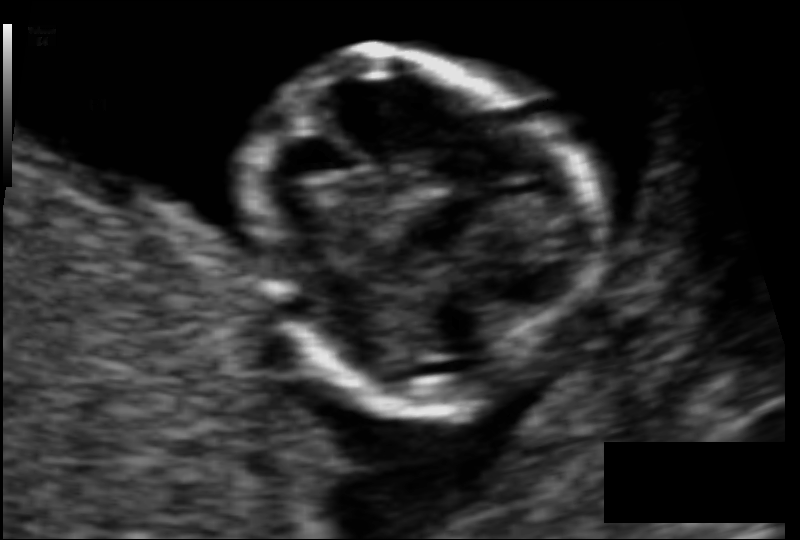
Fetal head ultrasound. Image width: 54.6 mm. Locate the fetal head.

Head: [239,59,582,398]